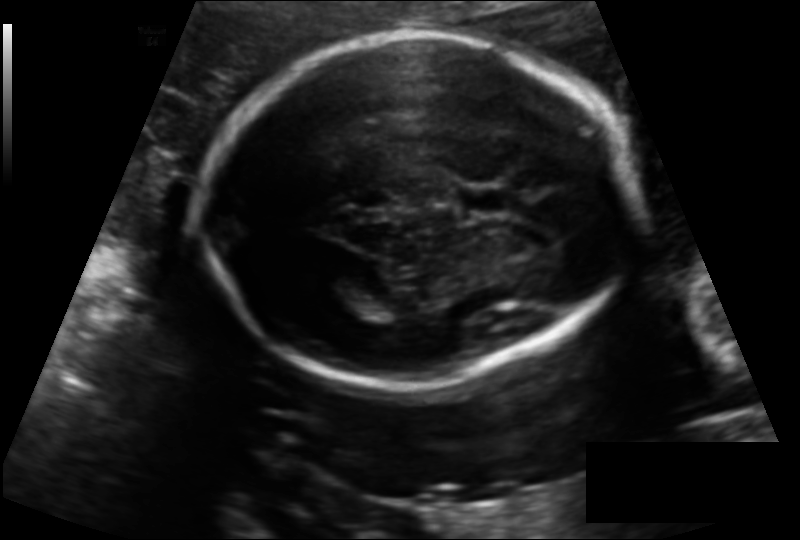
In this fetal head ultrasound, give bounding boxes for the head outline, cavum septum pellucidum (CSP), and lateral ventricle (LV), where visible. Image width: 111.5 mm.

Head: [198,33,631,386]
CSP: [456,183,514,218]